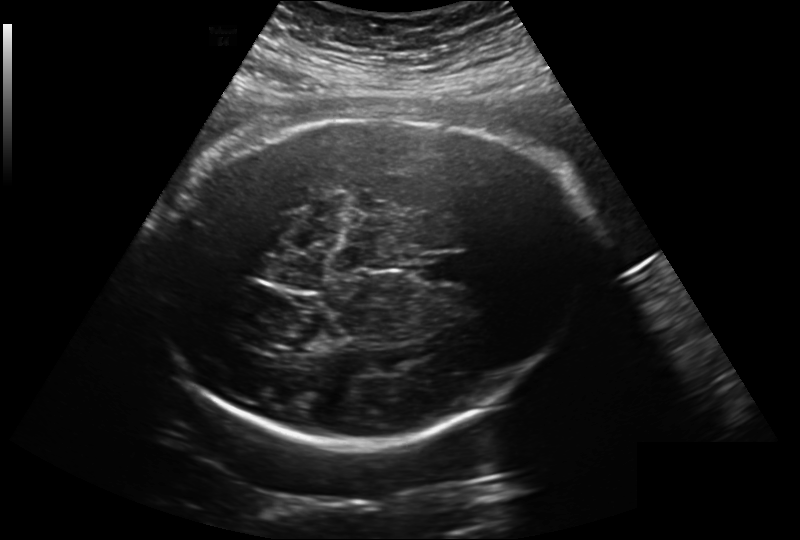
In this fetal head ultrasound, give bounding boxes for the head outline, cavum septum pellucidum (CSP), and lateral ventricle (LV), where visible. Image width: 208.0 mm.

Head: [148,115,588,441]
CSP: [418,253,470,285]